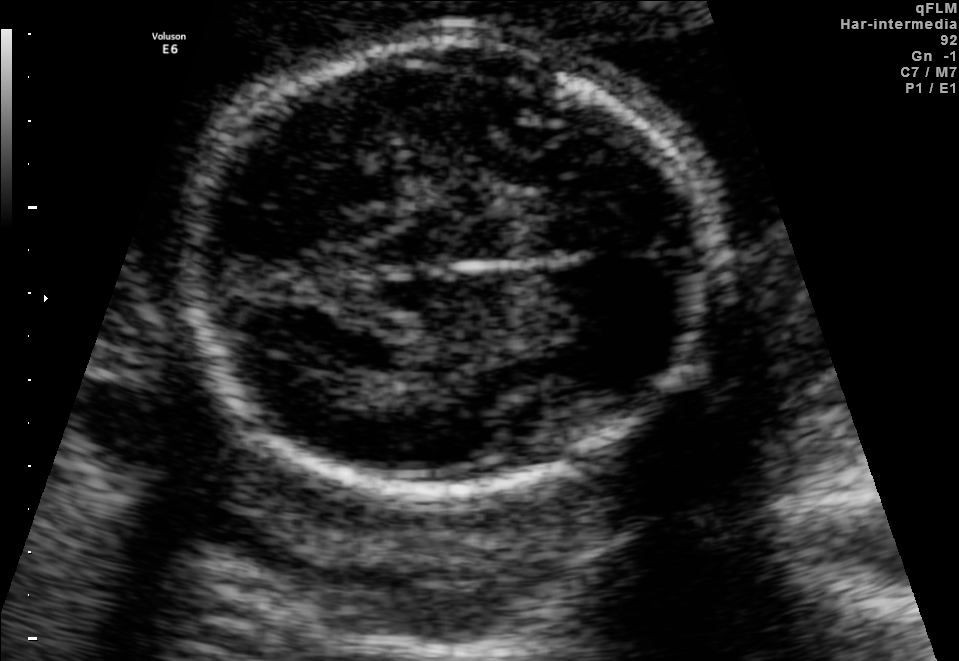
Fetal brain, trans-thalamic plane. Locate the fetal head and, if visible, the cavum septum pellucidum (CSP) and lateral ventricle (LV). Give bounding boxes as [x1,y1,x2,y2].

Head: [181,44,714,489]